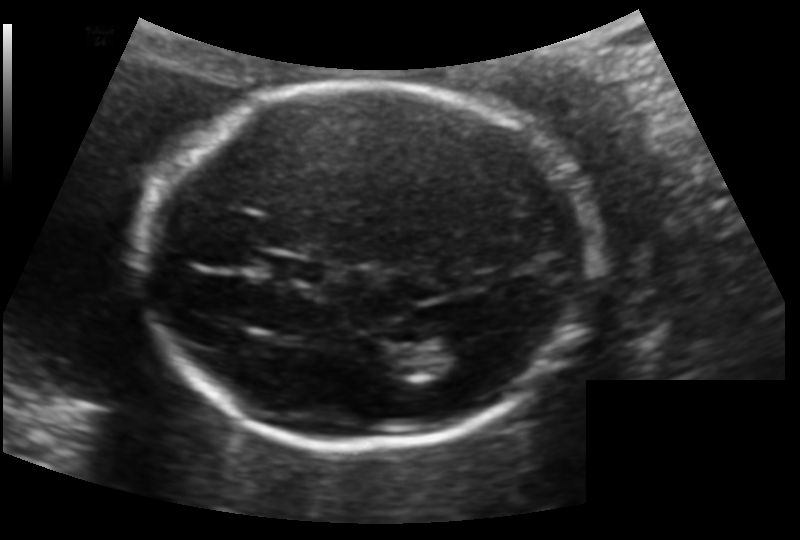
Estimate the fetal head circumference from this 2D ultrasound.

Head circumference: 177.9 mm (image width 106.4 mm).